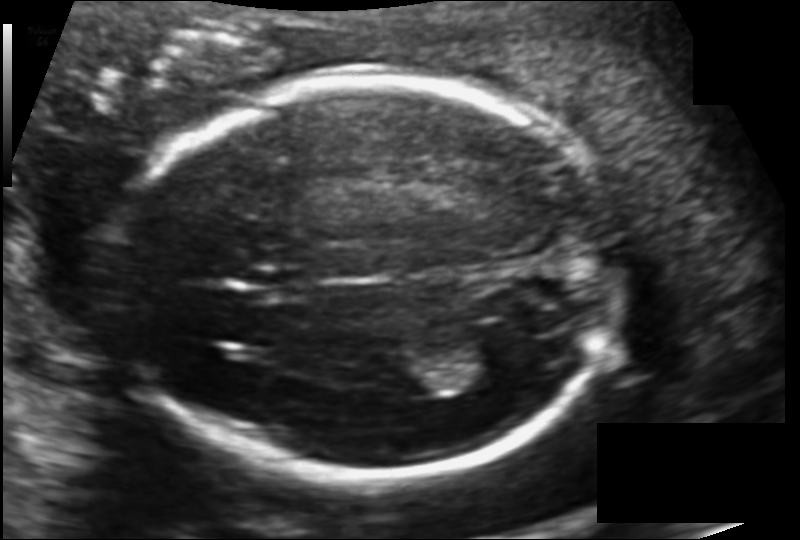
In this fetal head ultrasound, give bounding boxes for the head outline, cavum septum pellucidum (CSP), and lateral ventricle (LV), where visible. Image width: 101.2 mm.

Head: [122,80,620,478]